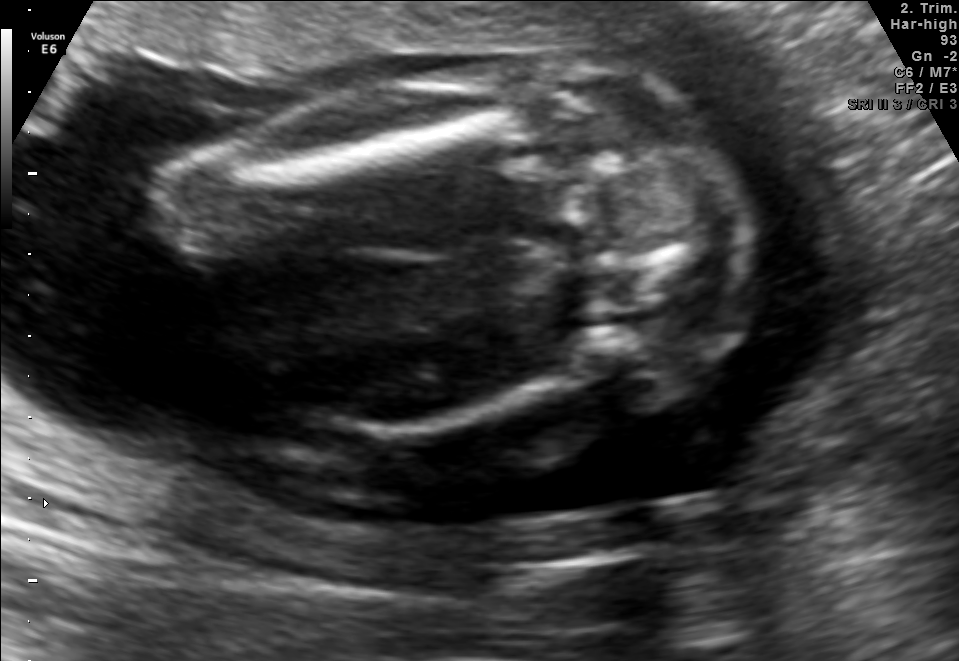
Classify this ultrasound image as one of these — fetal abdomen, fetal brain, fetal femur, fetal thorax, maternal cervix, or other. If it's fetal brain and one of the three standard brain planes (trans-thalamic, trans-cerebellum, trans-ventricular), name which.

Fetal femur